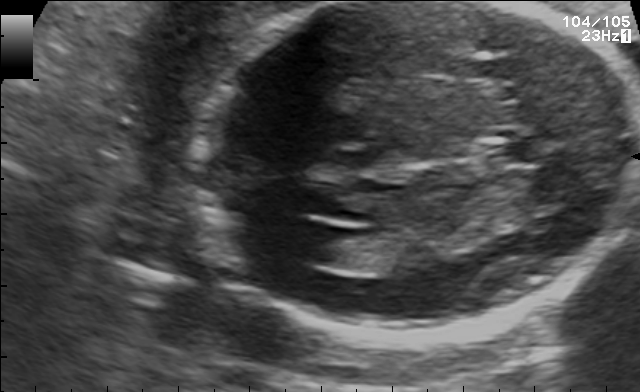
In this fetal brain, trans-ventricular plane, give the bounding box of the cavum septum pellucidum.

[486,141,539,165]